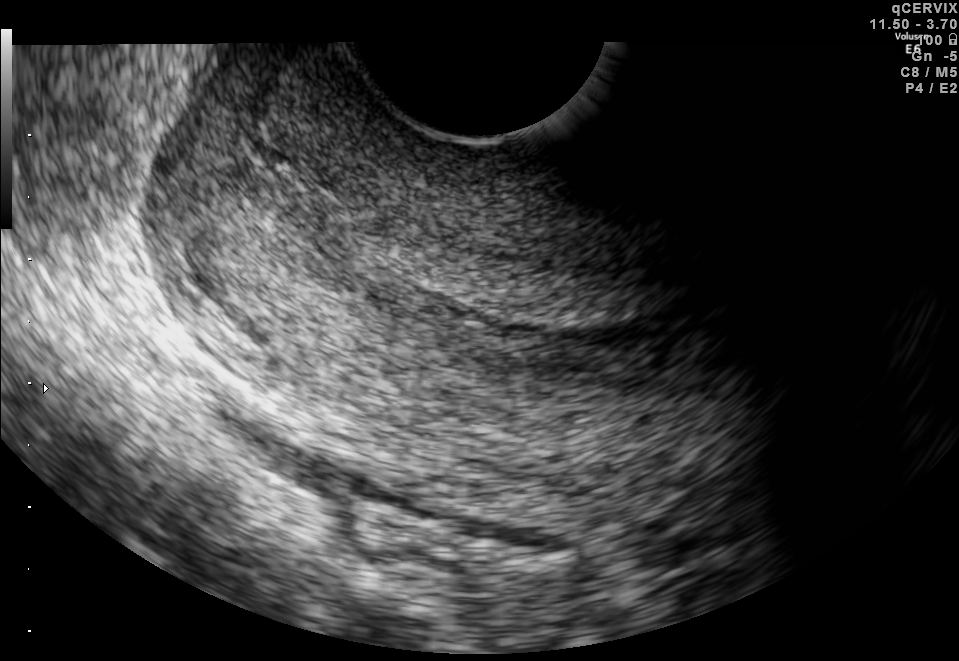
This is a 2D ultrasound frame. Does it show fetal abdomen, fetal brain, fetal femur, fetal thorax, maternal cervix, or other? If it's fetal brain and one of the three standard brain planes (trans-thalamic, trans-cerebellum, trans-ventricular), name which.

Maternal cervix